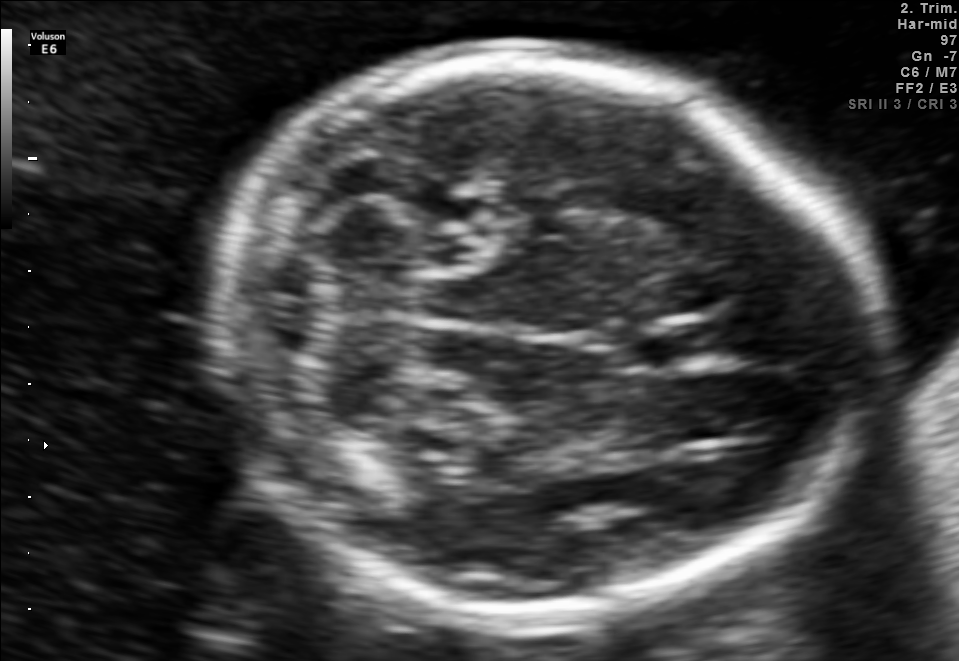
In this fetal brain, trans-cerebellum plane, give the bounding box of the fetal head.

[214,59,867,618]